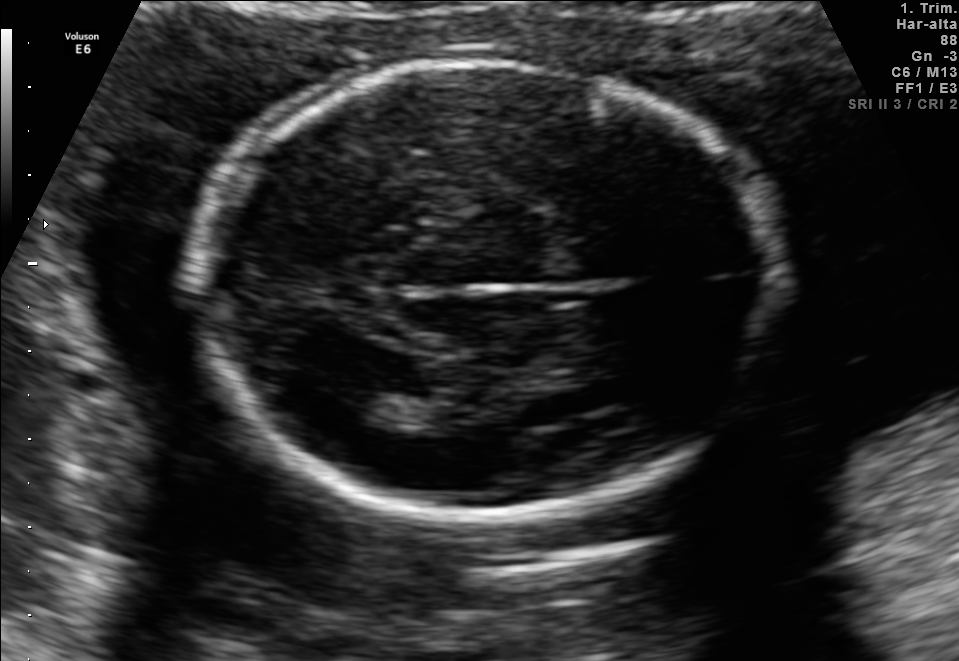
In this fetal brain, trans-thalamic plane, give the bounding box of the fetal head.

[196,63,779,518]